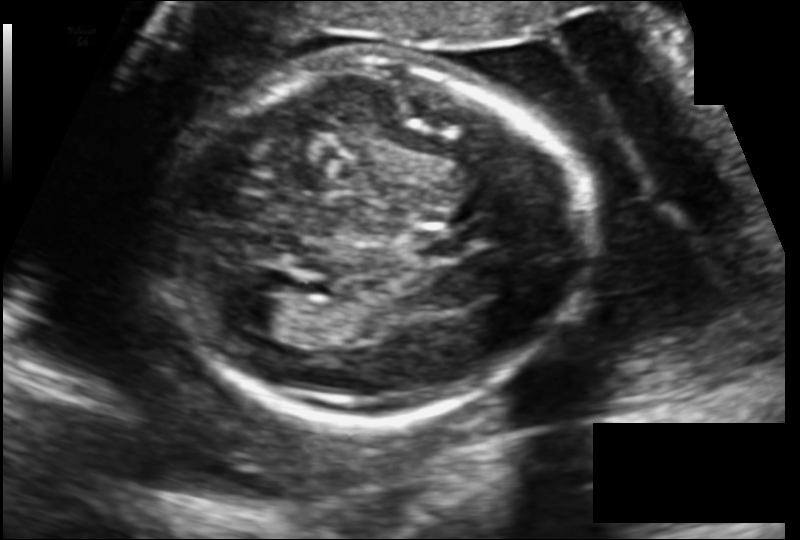
Fetal head ultrasound. Image width: 110.0 mm. Where is the fetal head?

Head bounding box: [167,60,581,423]